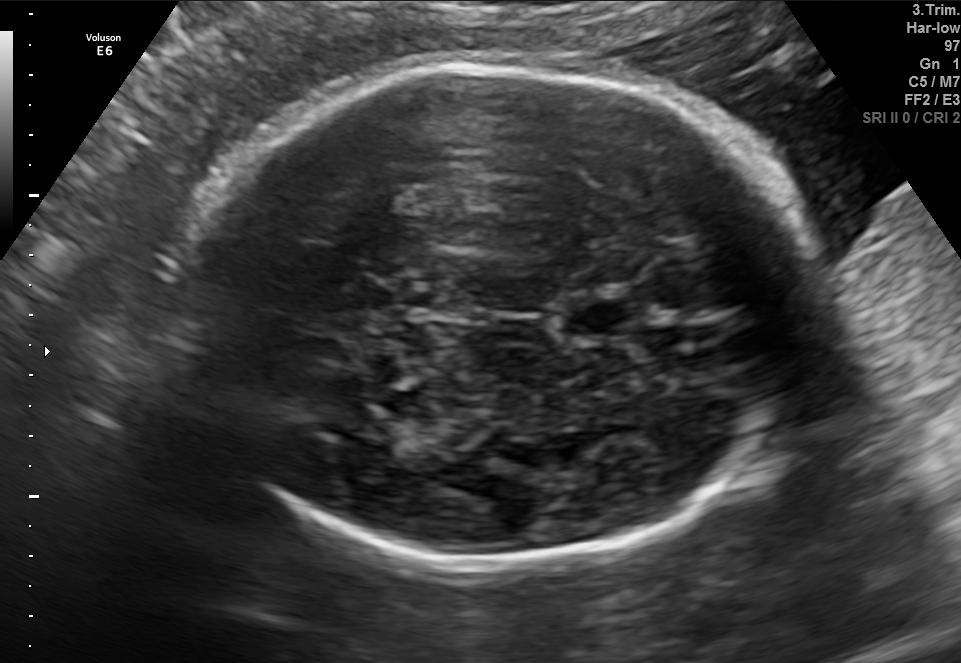
Fetal brain, trans-thalamic plane. Locate the cavum septum pellucidum.

CSP: [562,298,634,337]